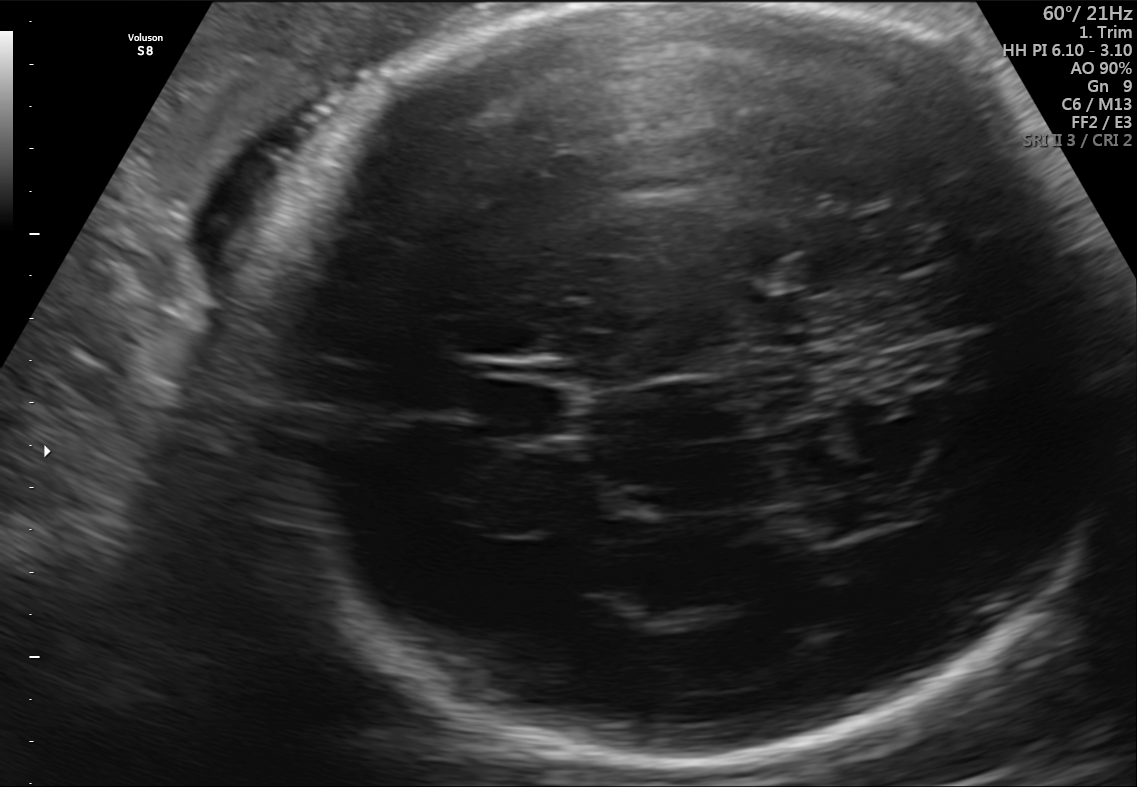
Fetal brain, trans-thalamic plane. Locate the fetal head.

Head: [260,10,1105,780]